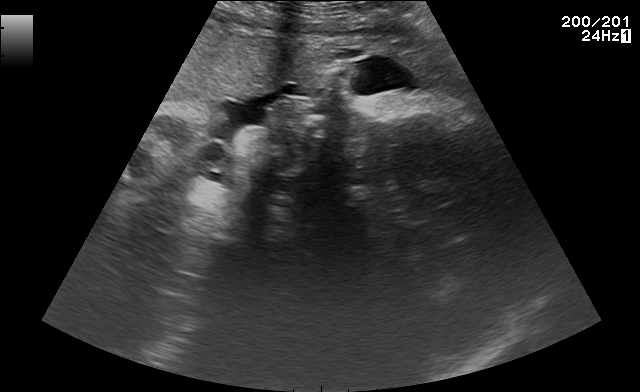
Identify the standard plane in this ultrasound image: fetal abdomen, fetal brain, fetal femur, fetal thorax, maternal cervix, or other. If it's fetal brain and one of the three standard brain planes (trans-thalamic, trans-cerebellum, trans-ventricular), name which.

Other